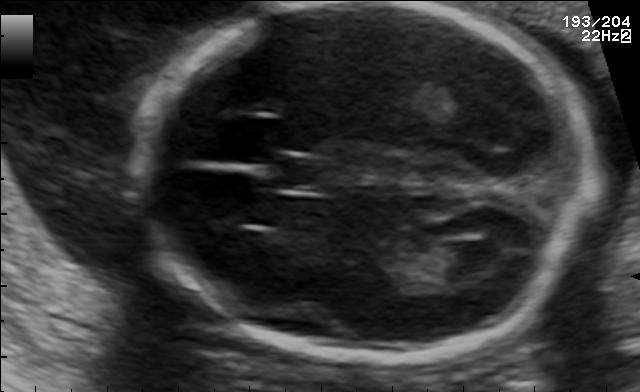
Fetal brain, trans-ventricular plane. Locate the lateral ventricle.

Lateral ventricle: [447,238,512,283]